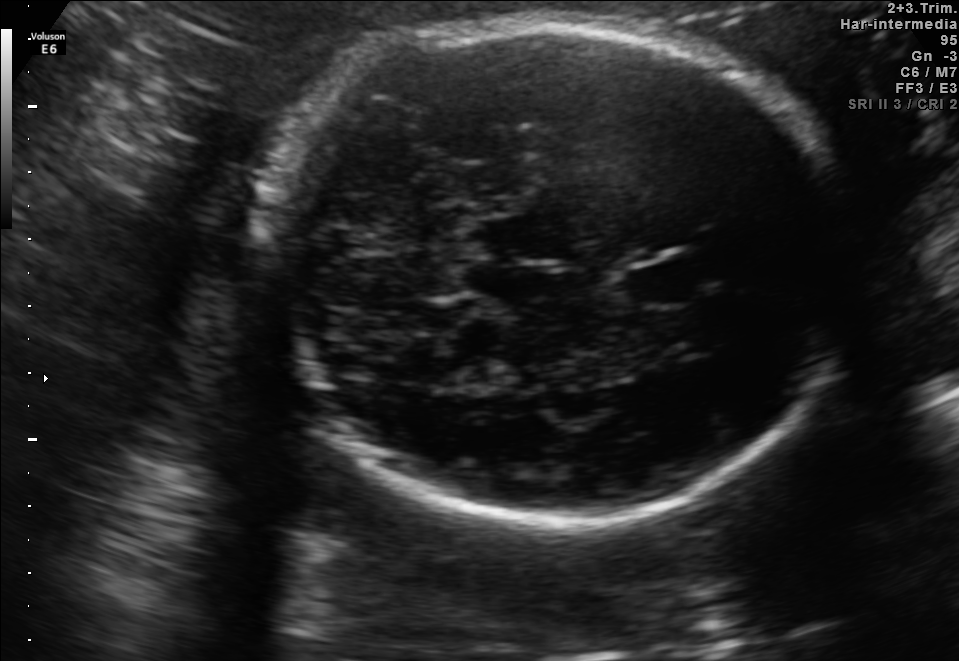
Fetal brain, trans-cerebellum plane. Where is the fetal head?

Head bounding box: [263,16,856,525]